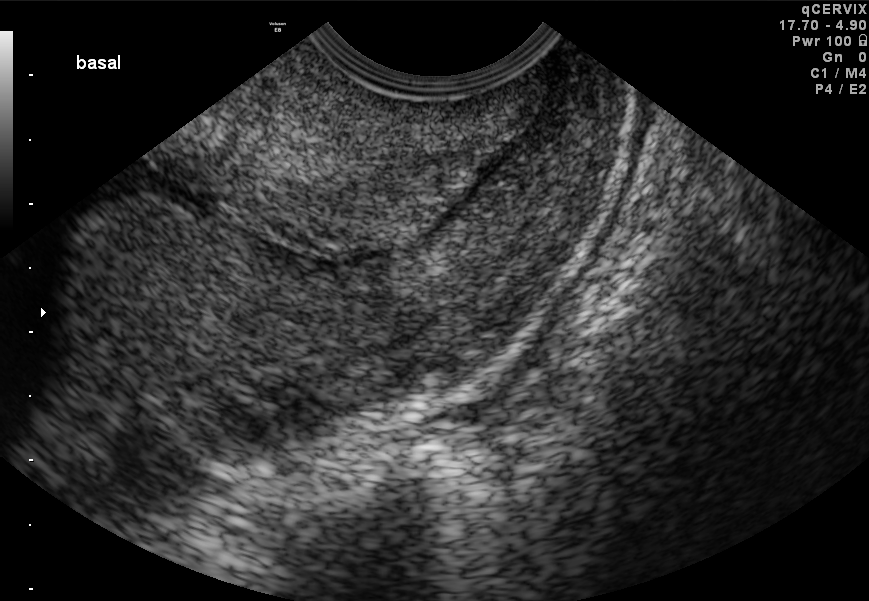
Identify the standard plane in this ultrasound image: fetal abdomen, fetal brain, fetal femur, fetal thorax, maternal cervix, or other. If it's fetal brain and one of the three standard brain planes (trans-thalamic, trans-cerebellum, trans-ventricular), name which.

Maternal cervix